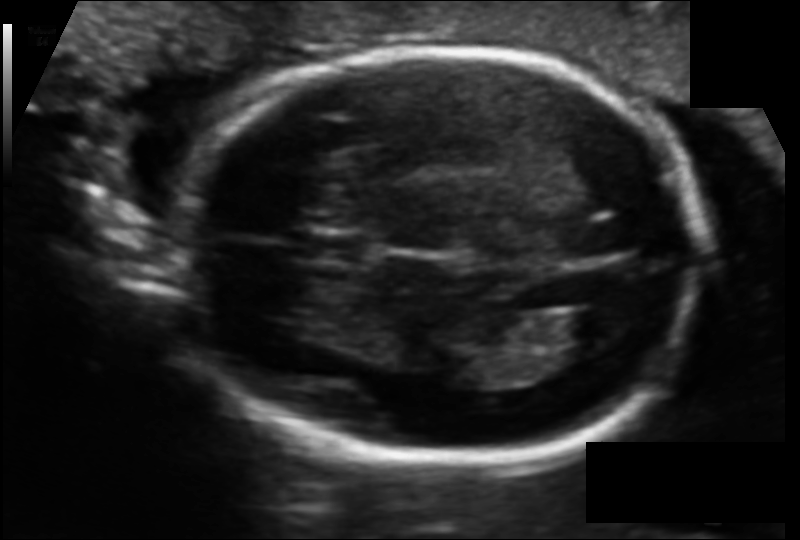
In this fetal head ultrasound, give the bounding box of the lateral ventricle. Image width: 86.3 mm.

[546,298,627,365]